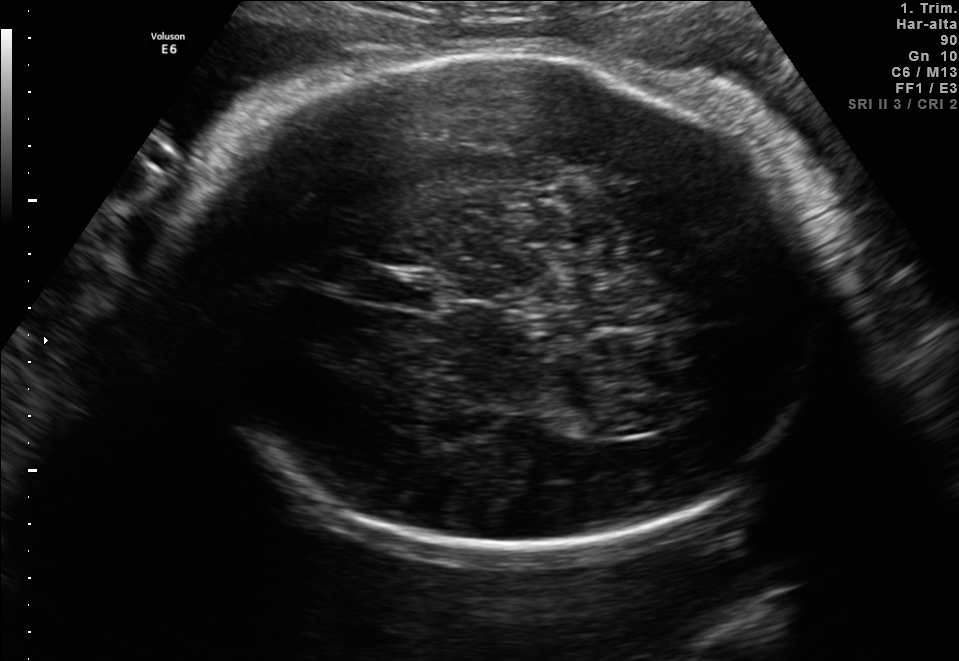
In this fetal brain, trans-thalamic plane, give bounding boxes for the head outline, cavum septum pellucidum (CSP), and lateral ventricle (LV), where visible.

Head: [189,46,816,545]
CSP: [360,265,438,311]
Lateral ventricle: [586,402,661,441]